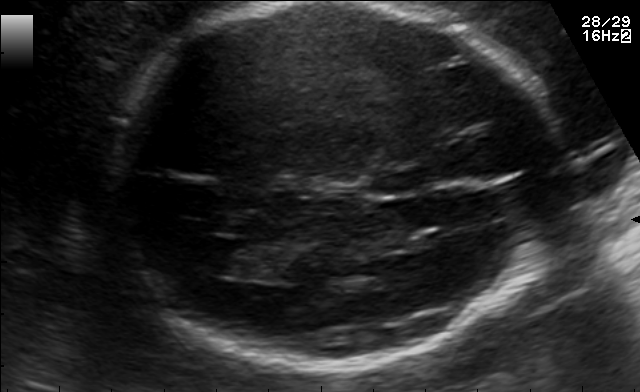
In this fetal brain, trans-ventricular plane, give the bounding box of the cavum septum pellucidum.

[371,168,425,198]